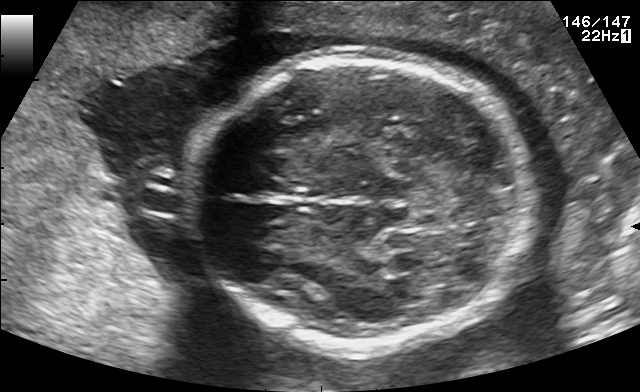
Fetal brain, trans-thalamic plane. Locate the fetal head.

Head: [184,59,533,348]